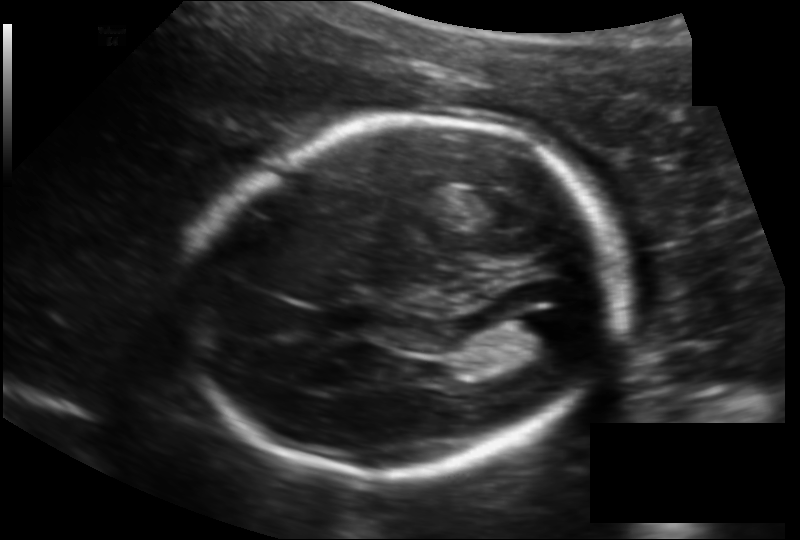
Fetal head ultrasound. Image width: 115.9 mm. Where is the lateral ventricle?

Lateral ventricle bounding box: [498,305,576,366]